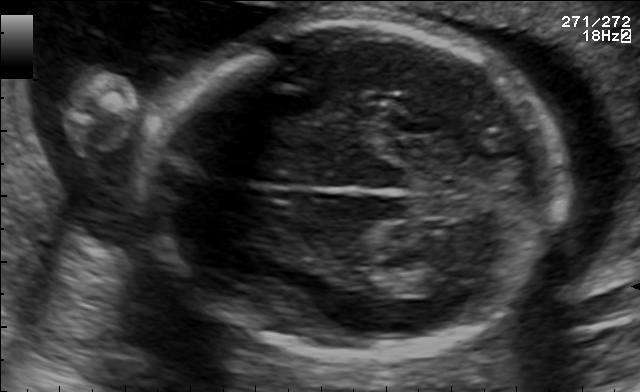
Fetal brain, trans-thalamic plane. Where is the fetal head?

Head bounding box: [145,24,559,358]